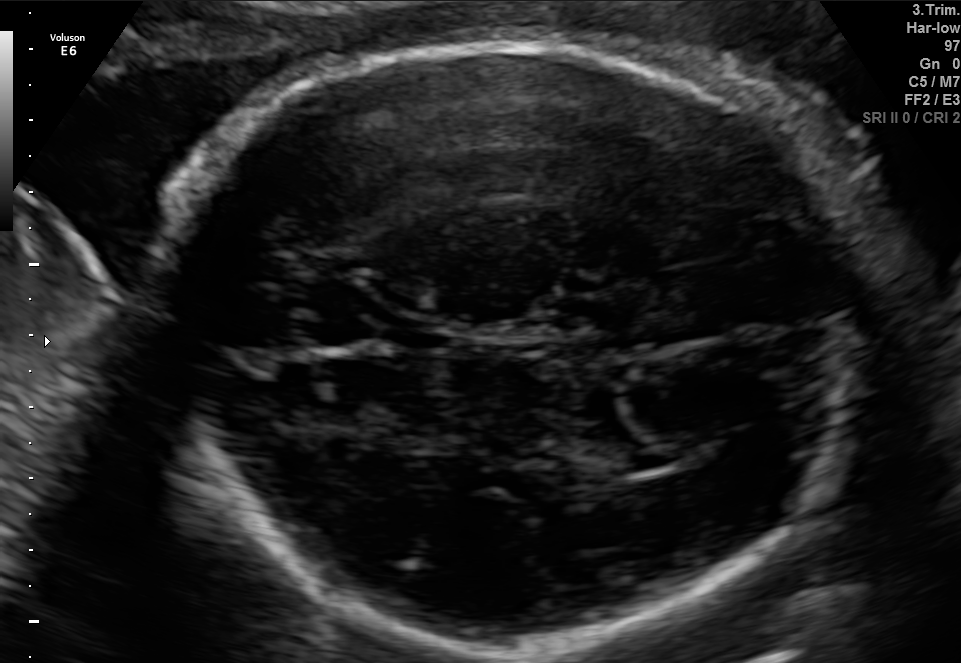
Fetal brain, trans-ventricular plane. Give [x1,y1,x2,y2] bounding boxes for each visible structure among: fetal head, CSP, LV.

Head: [138,34,875,655]